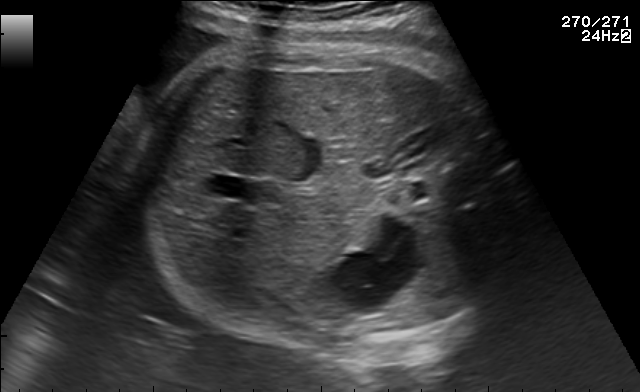
Which standard ultrasound plane is shown: fetal abdomen, fetal brain, fetal femur, fetal thorax, maternal cervix, or other? If it's fetal brain and one of the three standard brain planes (trans-thalamic, trans-cerebellum, trans-ventricular), name which.

Fetal abdomen